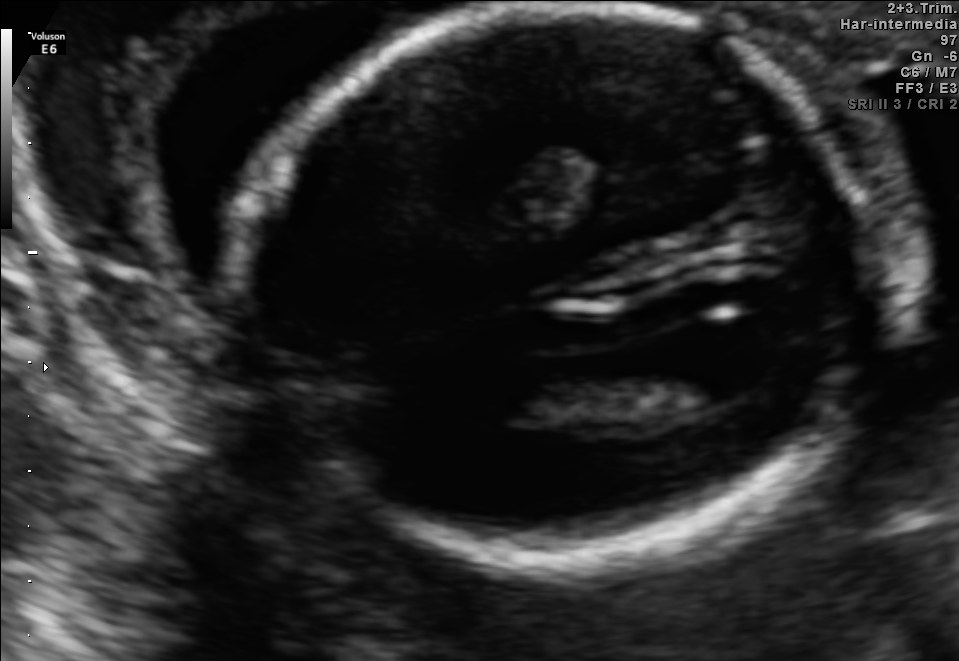
Fetal brain, trans-ventricular plane. Locate the fetal head and, if visible, the cavum septum pellucidum (CSP) and lateral ventricle (LV). Give bounding boxes as [x1,y1,x2,y2].

Head: [227,4,884,579]